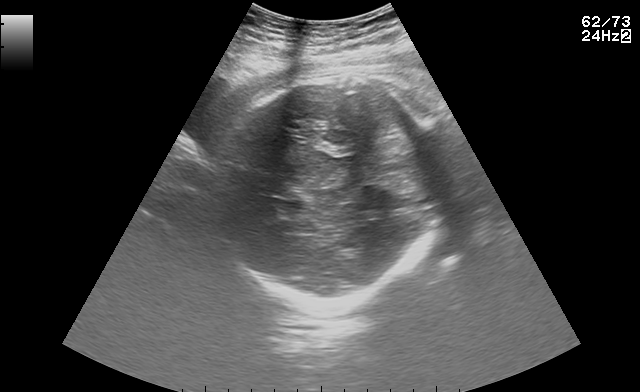
In this fetal brain, trans-thalamic plane, give the bounding box of the fetal head.

[213,72,442,304]